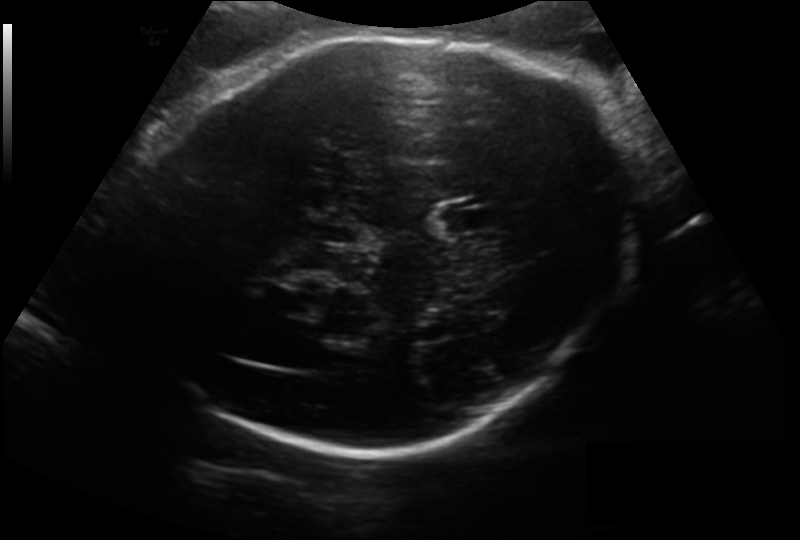
Fetal head ultrasound. Image width: 160.1 mm. Where is the cavum septum pellucidum?

CSP bounding box: [436,197,503,238]